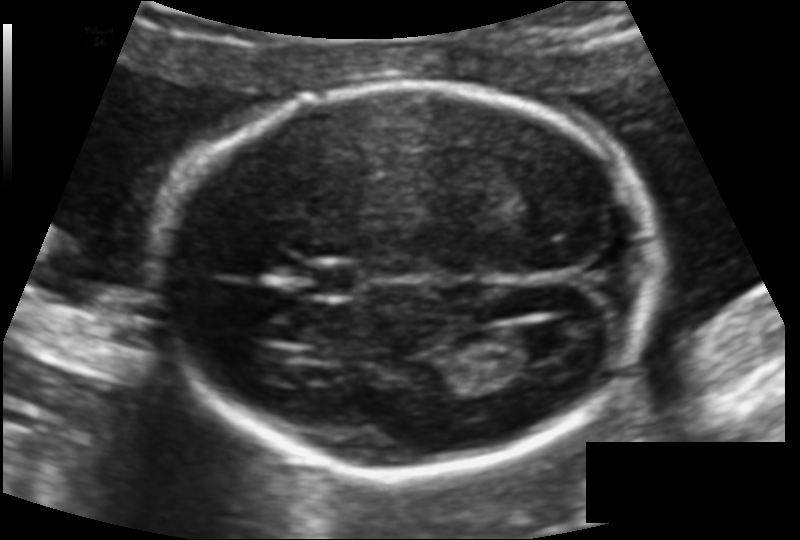
Fetal head ultrasound. Image width: 93.9 mm. Give [x1,y1,x2,y2] bounding boxes for each visible structure among: fetal head, CSP, LV.

Head: [162,83,653,472]
CSP: [303,264,361,299]
Lateral ventricle: [495,321,566,368]